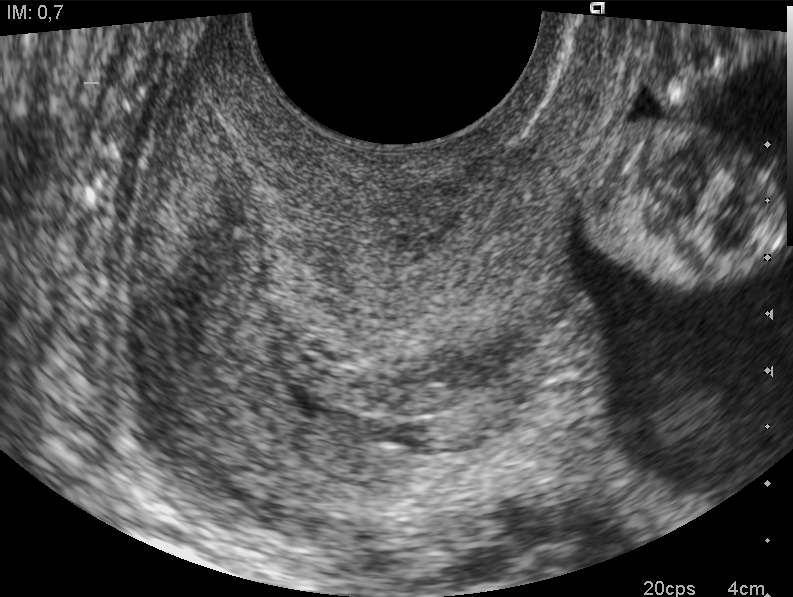
Classify this ultrasound image as one of these — fetal abdomen, fetal brain, fetal femur, fetal thorax, maternal cervix, or other. If it's fetal brain and one of the three standard brain planes (trans-thalamic, trans-cerebellum, trans-ventricular), name which.

Maternal cervix